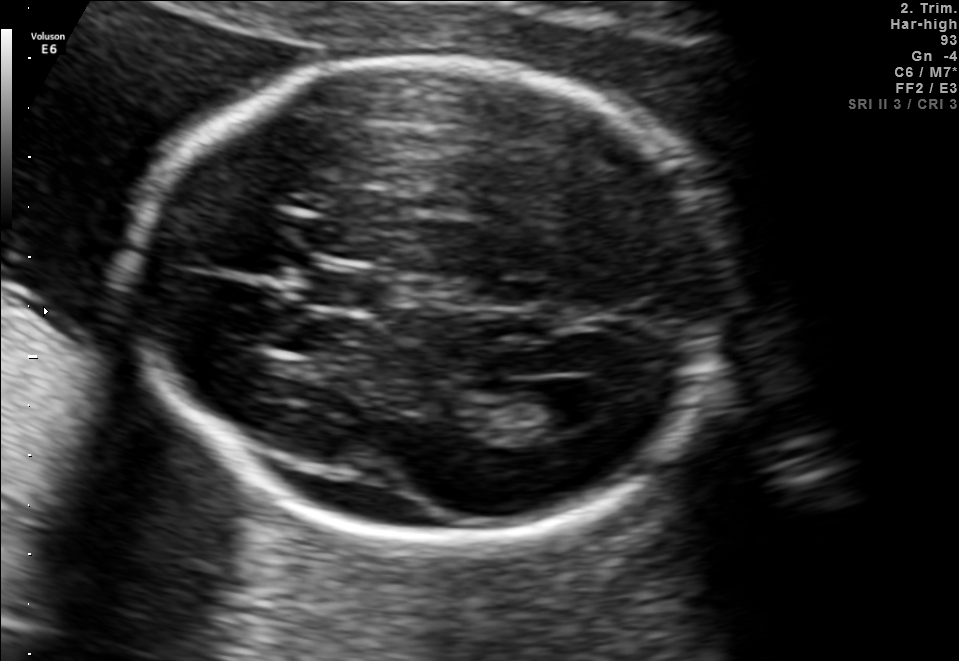
Fetal brain, trans-ventricular plane. Locate the fetal head.

Head: [122,50,739,553]